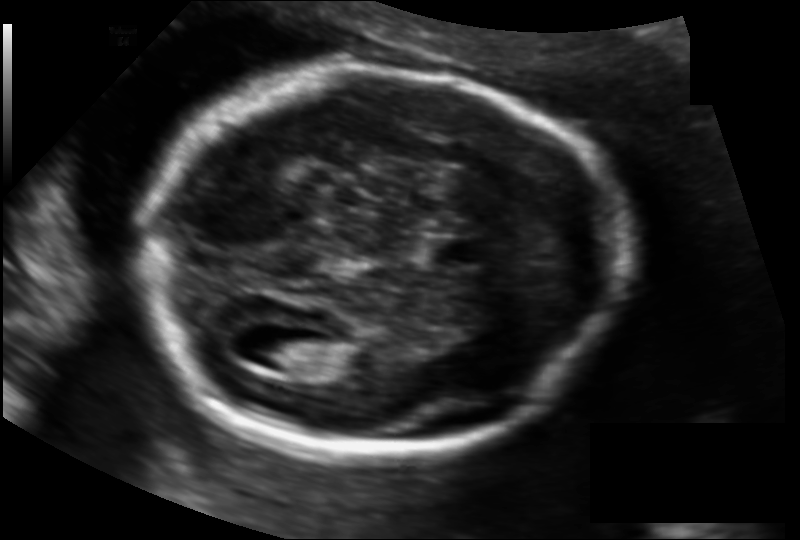
In this fetal head ultrasound, give the bounding box of the cavum septum pellucidum. Image width: 102.3 mm.

[429,236,482,268]